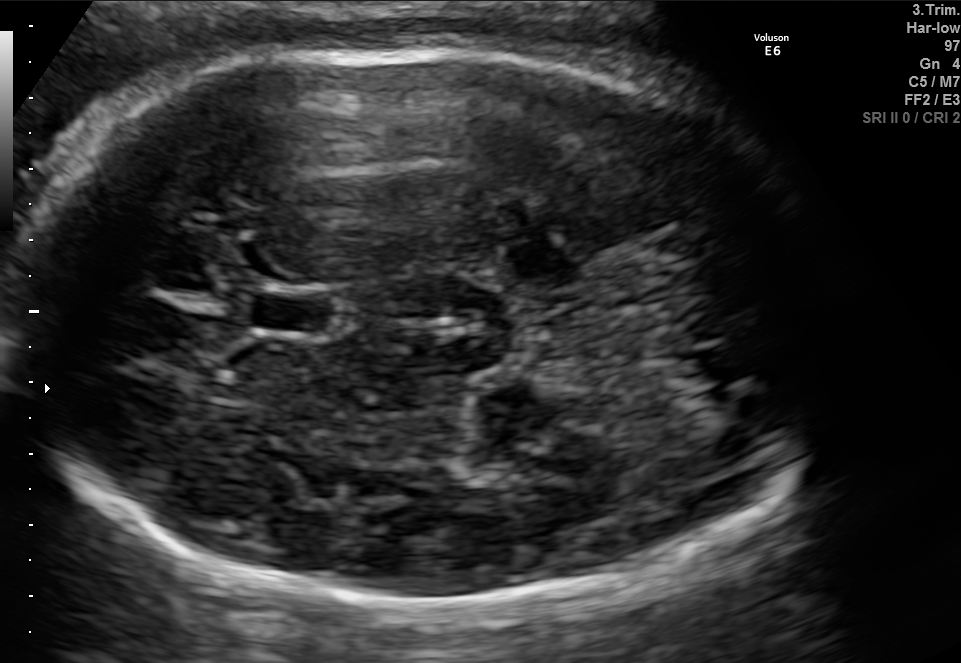
Fetal brain, trans-thalamic plane. Locate the fetal head and, if visible, the cavum septum pellucidum (CSP) and lateral ventricle (LV). Give bounding boxes as [x1,y1,x2,y2].

Head: [7,48,830,605]
CSP: [251,293,329,334]